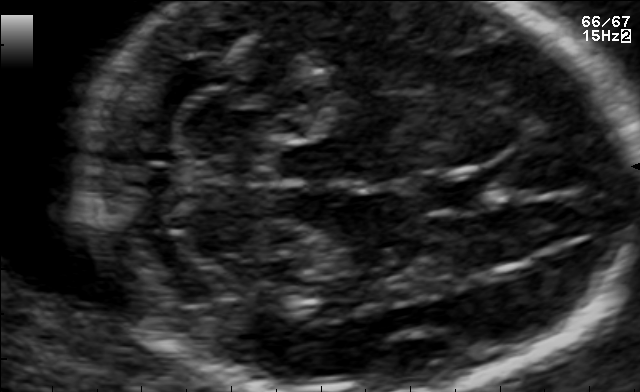
In this fetal brain, trans-cerebellum plane, give the bounding box of the fetal head.

[81,4,635,391]